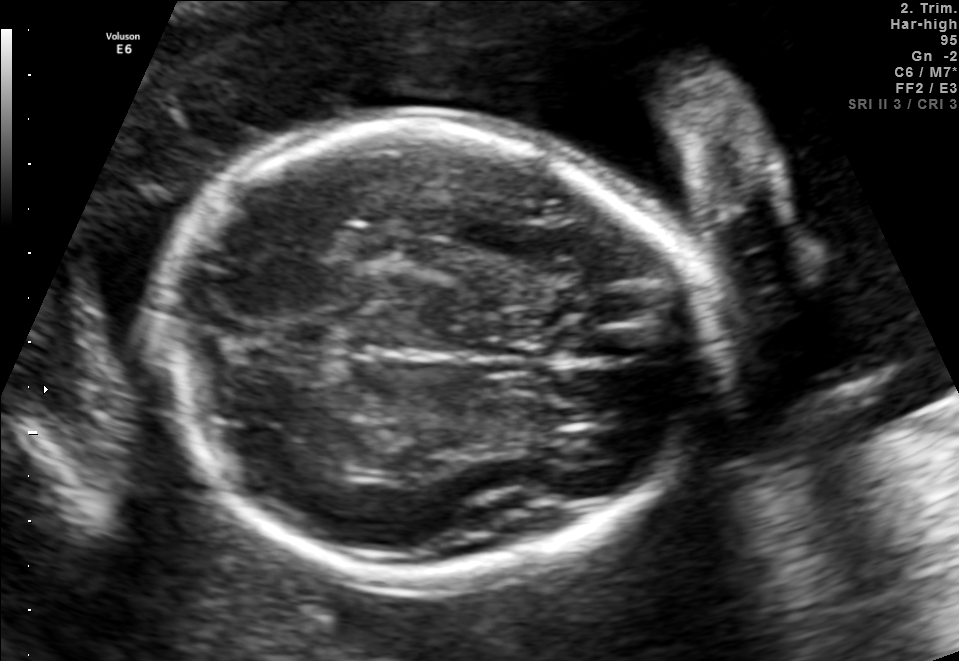
In this fetal brain, trans-thalamic plane, give bounding boxes for the head outline, cavum septum pellucidum (CSP), and lateral ventricle (LV), where visible.

Head: [165,120,714,587]